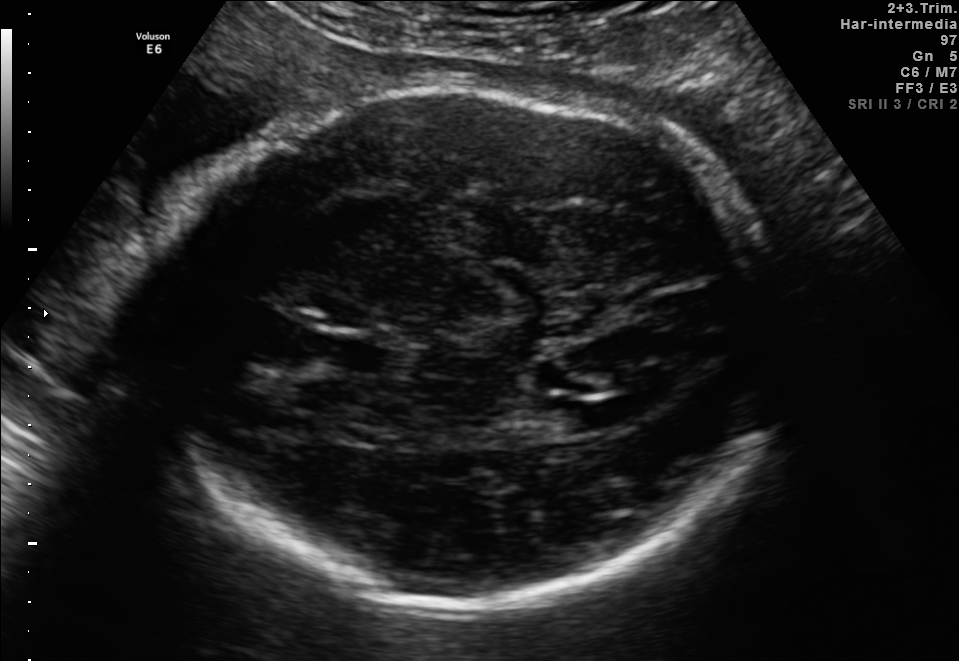
Fetal brain, trans-ventricular plane. Locate the fetal head and, if visible, the cavum septum pellucidum (CSP) and lateral ventricle (LV). Give bounding boxes as [x1,y1,x2,y2].

Head: [132,75,797,606]
CSP: [304,332,367,372]
Lateral ventricle: [560,396,624,436]